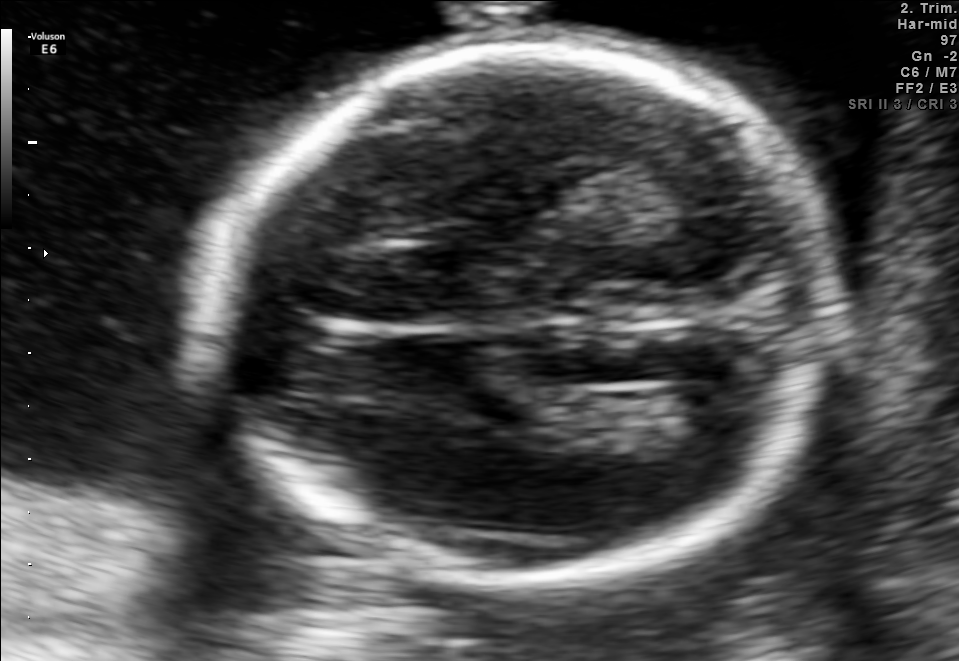
Fetal brain, trans-ventricular plane. Locate the fetal head and, if visible, the cavum septum pellucidum (CSP) and lateral ventricle (LV). Give bounding boxes as [x1,y1,x2,y2].

Head: [218,39,841,590]